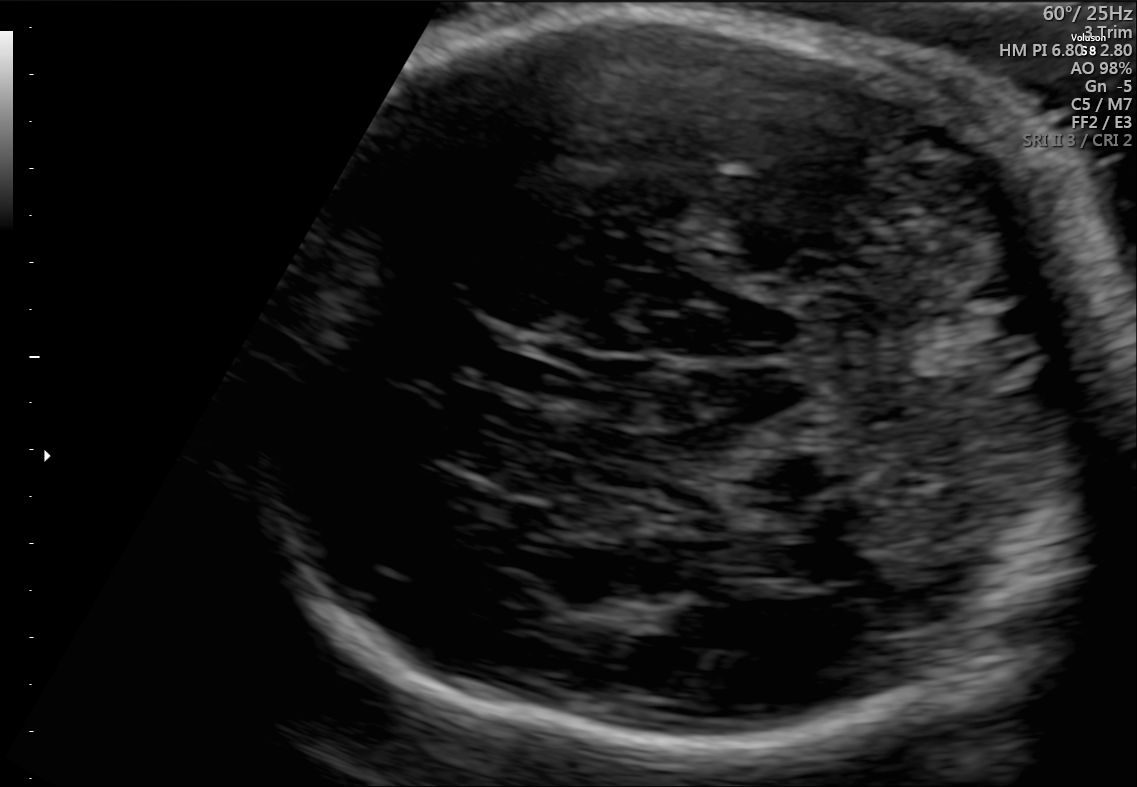
Fetal brain, trans-cerebellum plane. Give [x1,y1,x2,y2] bounding boxes for each visible structure among: fetal head, CSP, LV.

Head: [286,14,1105,758]